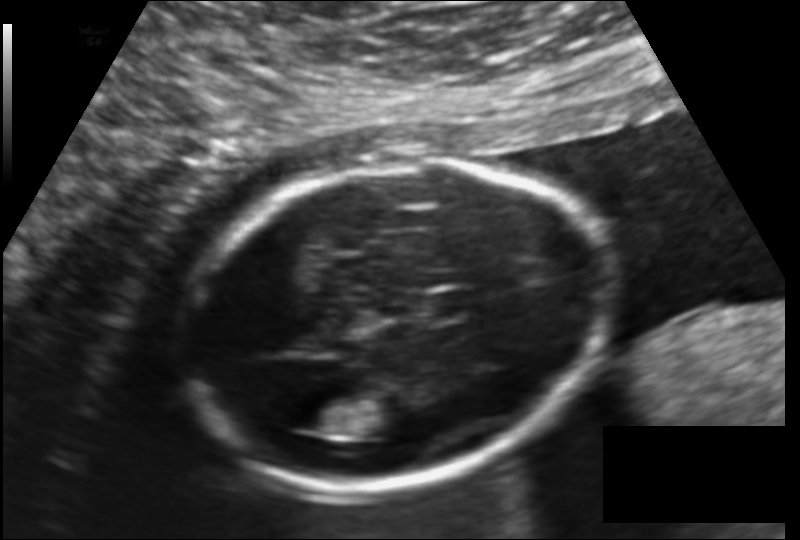
Fetal head ultrasound. Image width: 112.0 mm. Locate the lateral ventricle.

Lateral ventricle: [283,399,339,435]